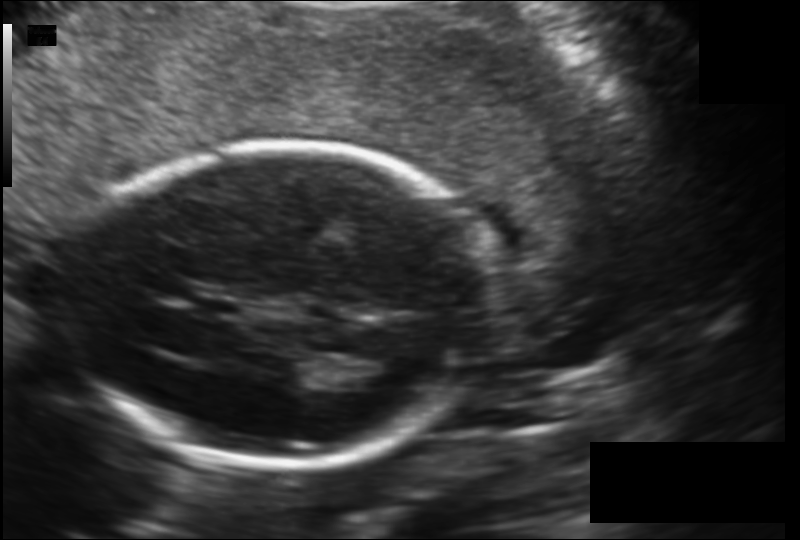
Fetal head ultrasound. Image width: 117.3 mm. Give [x1,y1,x2,y2] bounding boxes for each visible structure among: fetal head, CSP, LV.

Head: [70,145,493,472]
CSP: [196,295,242,319]